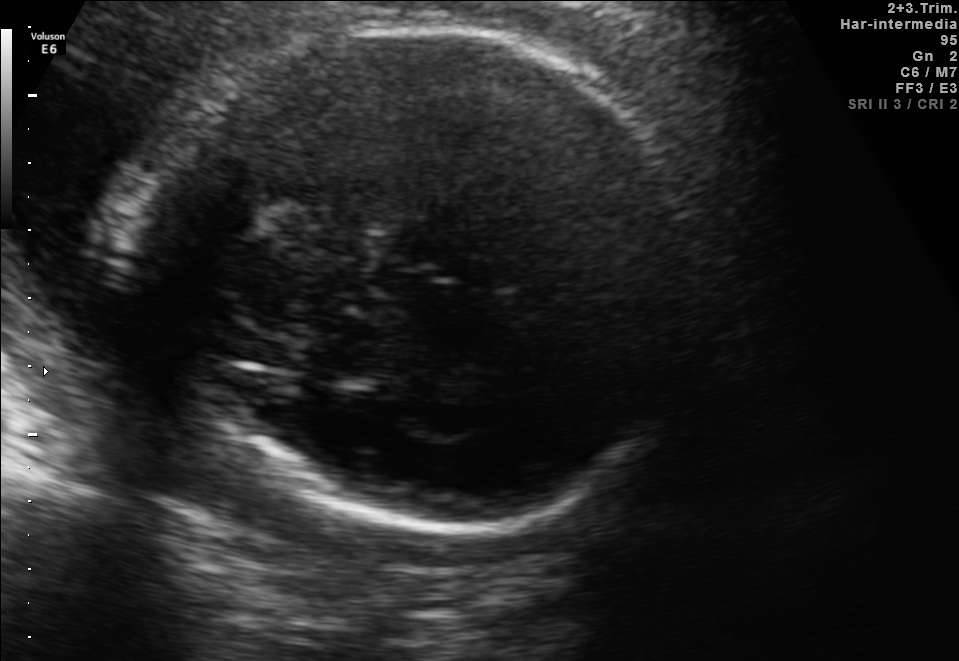
In this fetal brain, trans-thalamic plane, give bounding boxes for the head outline, cavum septum pellucidum (CSP), and lateral ventricle (LV), where visible.

Head: [135,22,698,531]